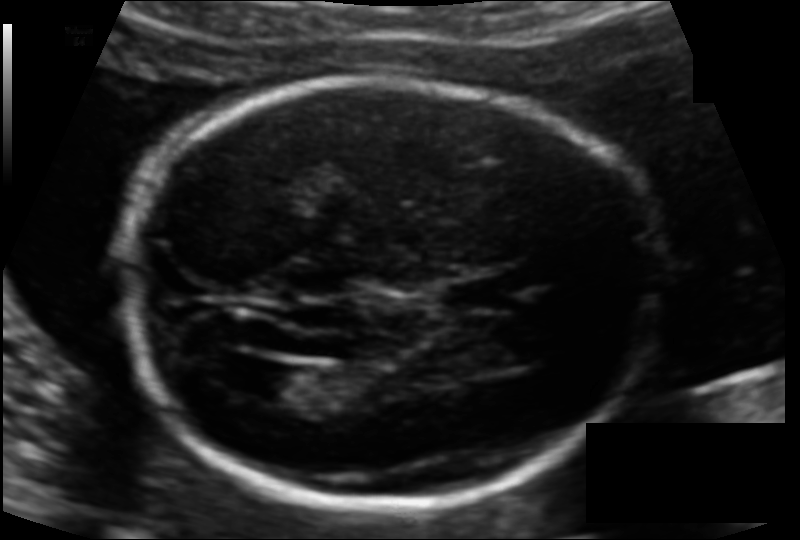
Estimate the fetal head circumference from this 2D ultrasound. Image width: 90.3 mm.

Head circumference: 176.2 mm.